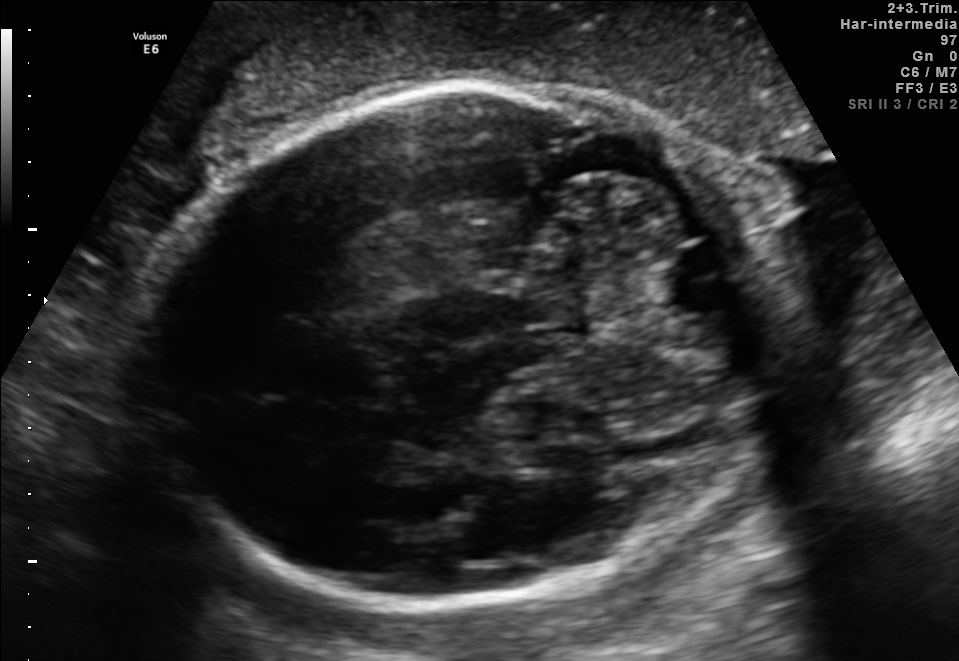
Fetal brain, trans-cerebellum plane. Locate the fetal head and, if visible, the cavum septum pellucidum (CSP) and lateral ventricle (LV). Give bounding boxes as [x1,y1,x2,y2].

Head: [153,83,790,602]